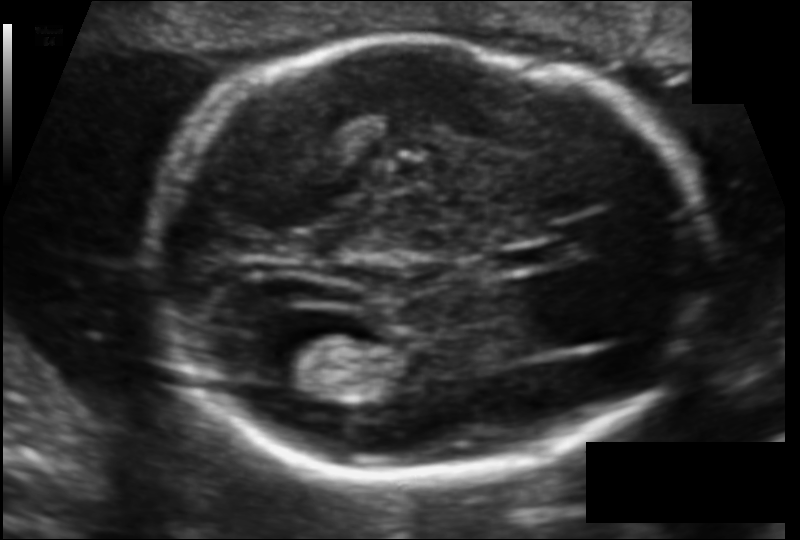
From this fetal ultrasound, estimate the head circumference (image width 84.9 mm).

Head circumference: 171.0 mm.